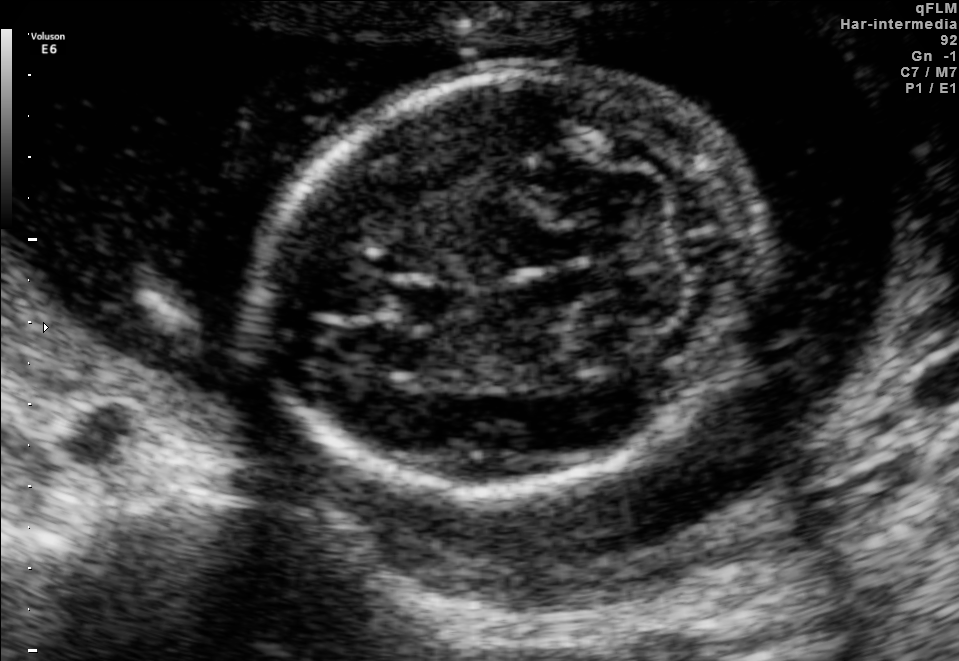
Fetal brain, trans-cerebellum plane. Locate the fetal head.

Head: [264,66,755,497]